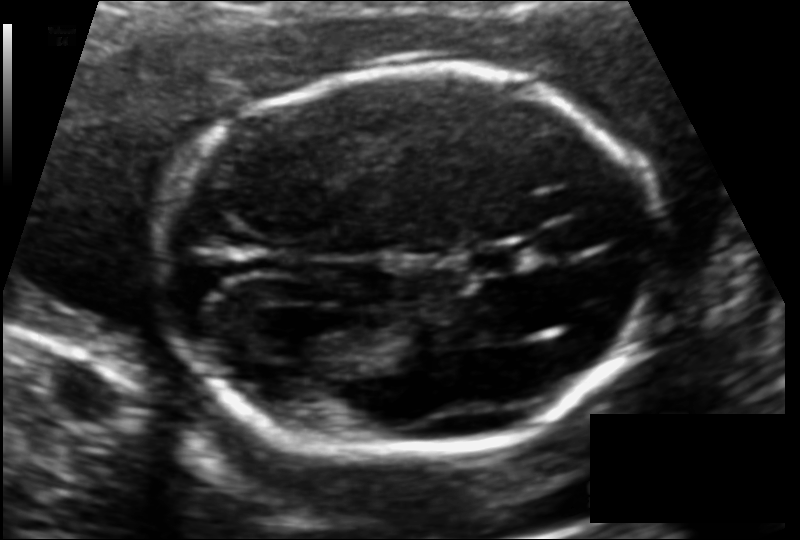
Fetal head ultrasound. Image width: 93.1 mm. Give [x1,y1,x2,y2] bounding boxes for each visible structure among: fetal head, CSP, LV.

Head: [159,72,661,453]
CSP: [467,243,524,275]
Lateral ventricle: [273,308,348,360]